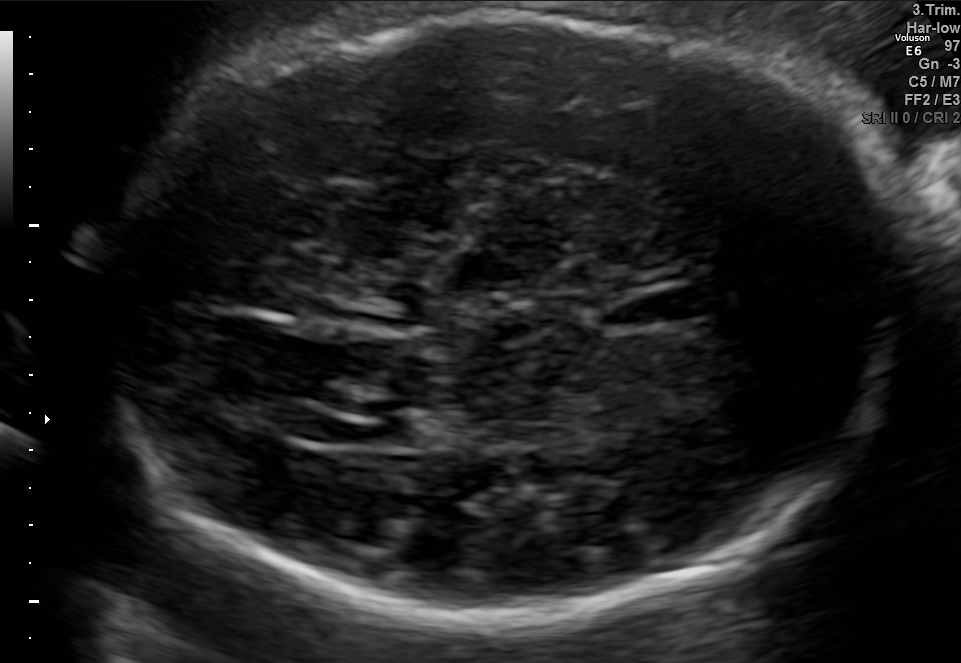
Fetal brain, trans-ventricular plane. Give [x1,y1,x2,y2] bounding boxes for each visible structure among: fetal head, CSP, LV.

Head: [90,11,917,630]